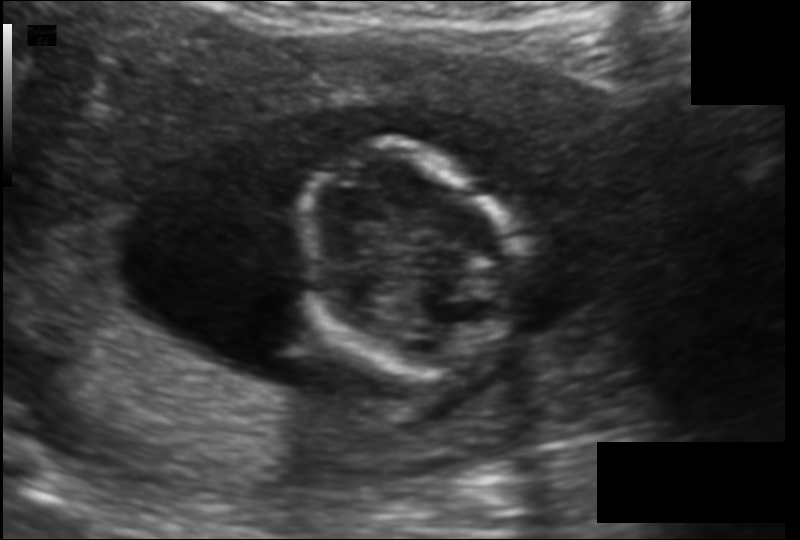
Fetal head ultrasound. Image width: 103.9 mm. Give [x1,y1,x2,y2] bounding boxes for each visible structure among: fetal head, CSP, LV.

Head: [298,142,516,382]